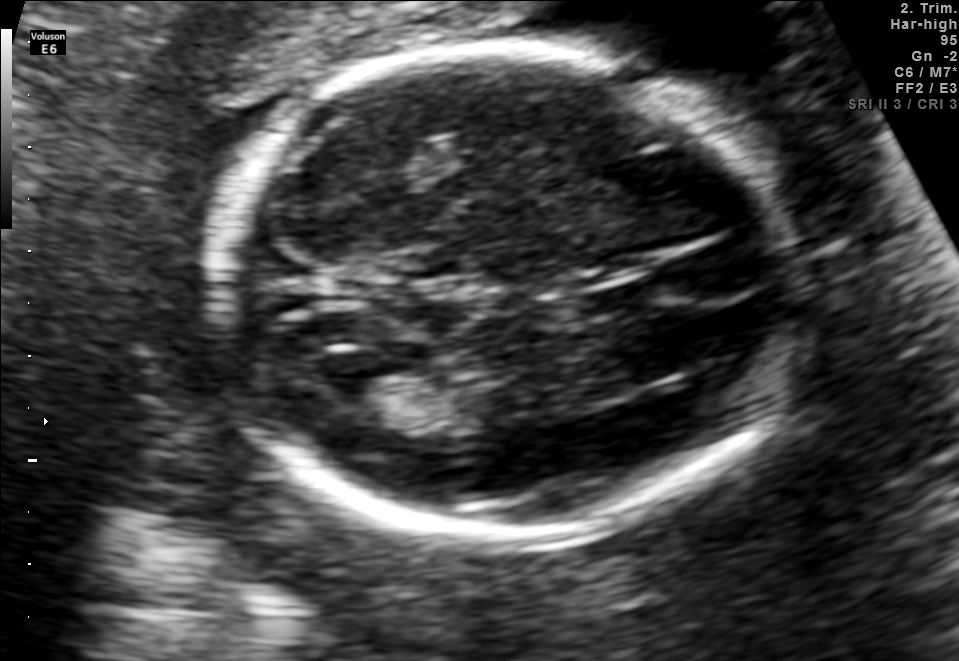
Fetal brain, trans-ventricular plane. Where is the lateral ventricle?

Lateral ventricle bounding box: [301,333,393,412]